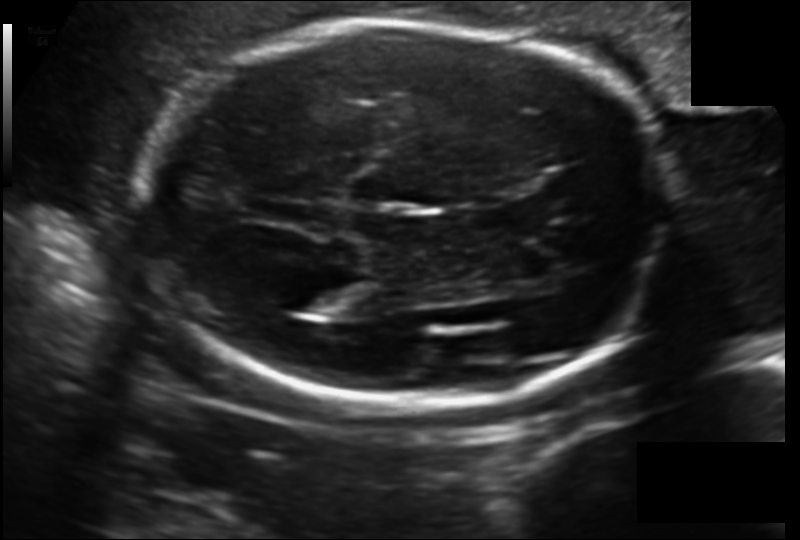
Fetal head ultrasound. Image width: 121.4 mm. Locate the lateral ventricle.

Lateral ventricle: [280,272,358,316]